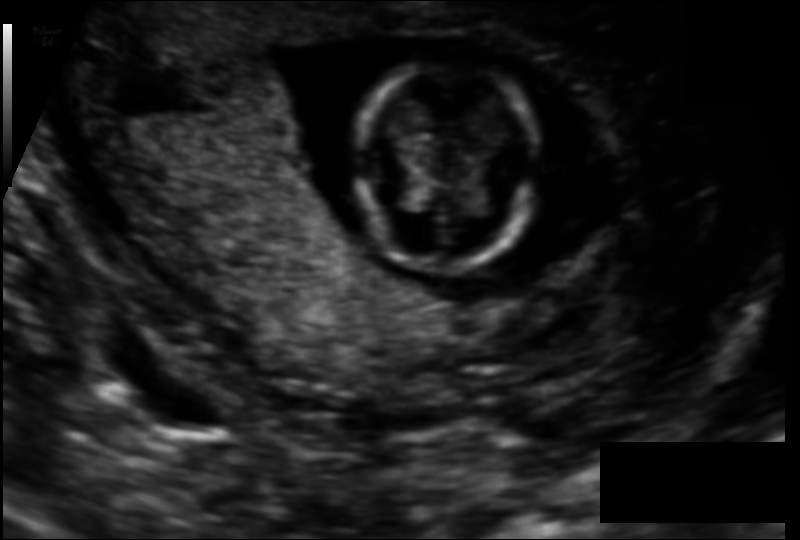
Fetal head ultrasound. Image width: 88.1 mm. Locate the fetal head and, if visible, the cavum septum pellucidum (CSP) and lateral ventricle (LV). Give bounding boxes as [x1,y1,x2,y2].

Head: [355,61,538,271]